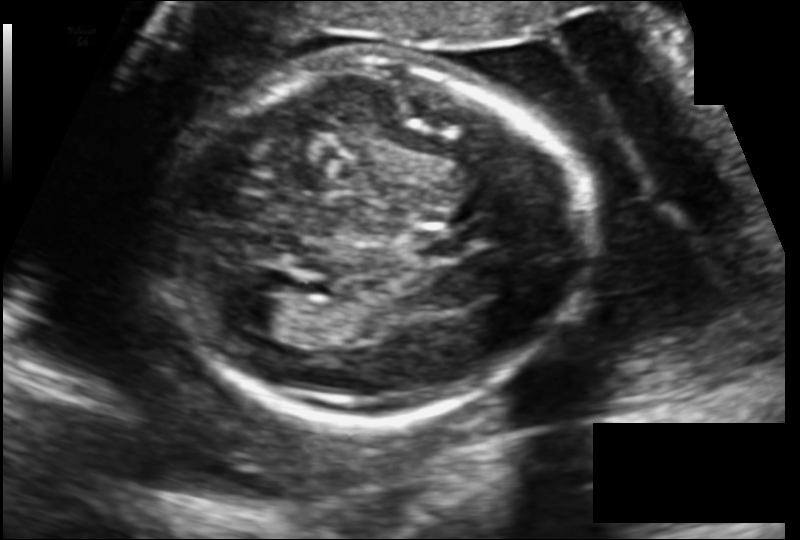
Estimate the fetal head circumference from this 2D ultrasound. Image width: 110.0 mm.

Head circumference: 174.6 mm.